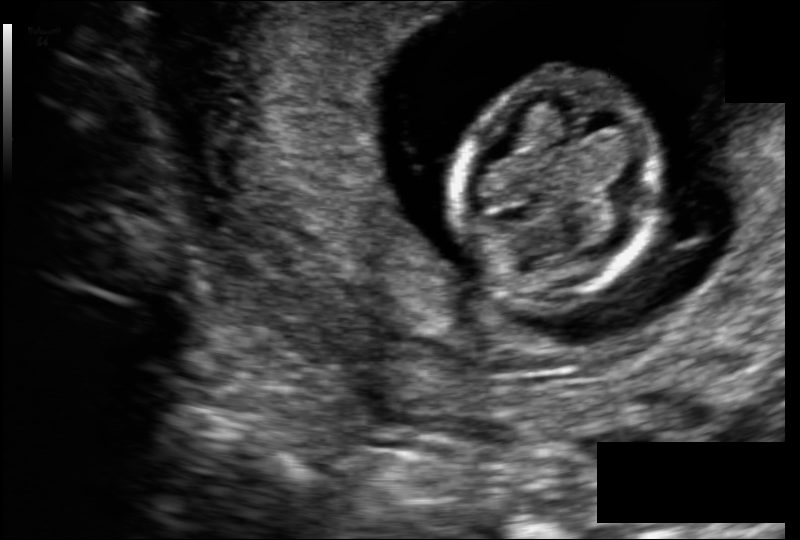
Fetal head ultrasound. Image width: 87.2 mm. Locate the fetal head.

Head: [451,74,662,301]